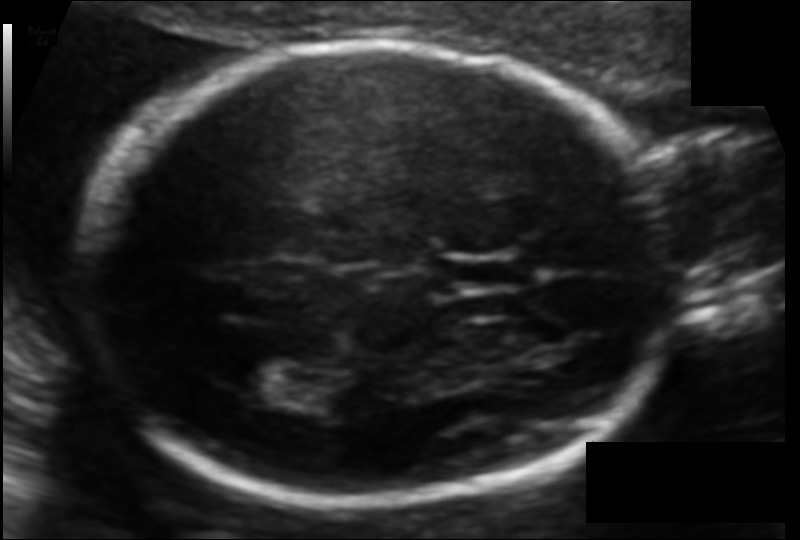
Fetal head ultrasound. Image width: 83.2 mm. Give [x1,y1,x2,y2] bounding boxes for each visible structure among: fetal head, CSP, LV.

Head: [82,42,685,502]
CSP: [434,253,527,290]
Lateral ventricle: [225,344,304,401]